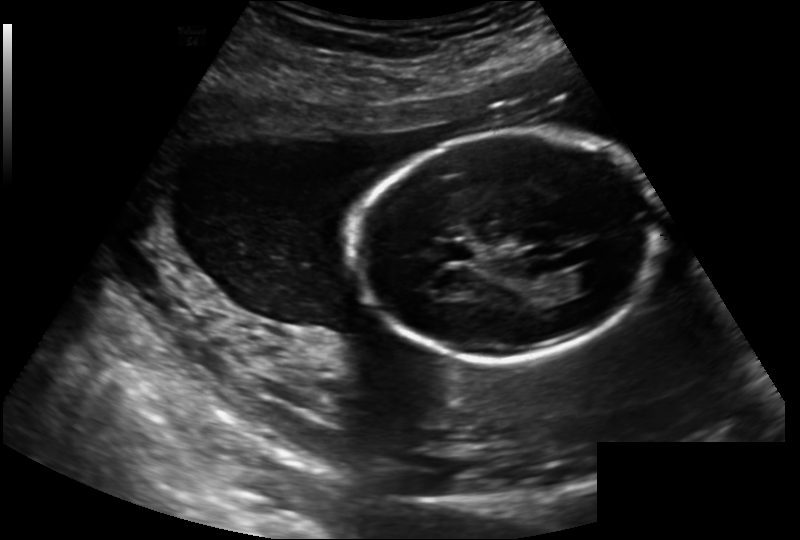
In this fetal head ultrasound, give the bounding box of the cavum septum pellucidum. Image width: 161.7 mm.

[431,237,475,265]